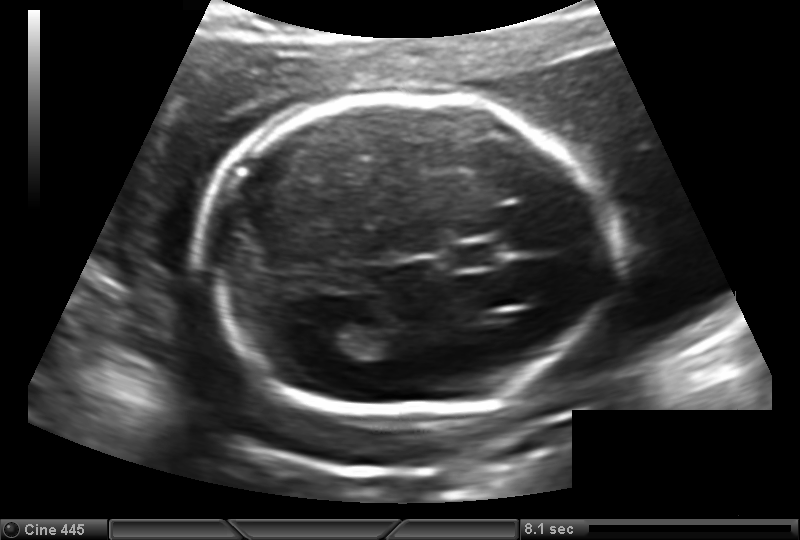
Fetal head ultrasound. Image width: 119.4 mm. Where is the cavum septum pellucidum?

CSP bounding box: [446,238,504,272]